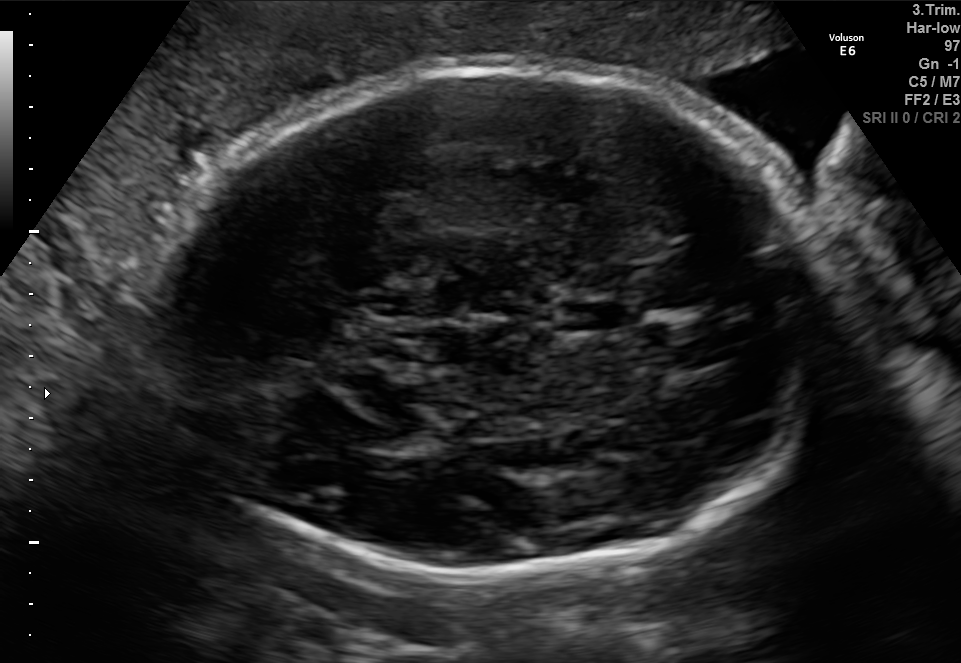
In this fetal brain, trans-thalamic plane, give bounding boxes for the head outline, cavum septum pellucidum (CSP), and lateral ventricle (LV), where visible.

Head: [154,60,827,575]
CSP: [555,300,625,332]